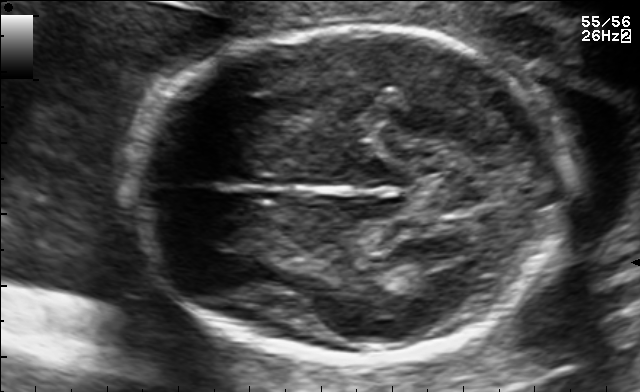
In this fetal brain, trans-thalamic plane, give the bounding box of the fetal head.

[127,26,572,359]